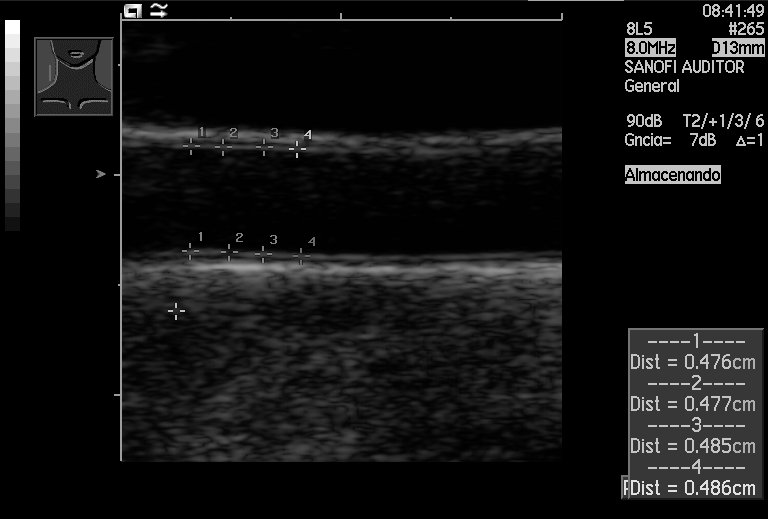
This is a 2D ultrasound frame. Does it show fetal abdomen, fetal brain, fetal femur, fetal thorax, maternal cervix, or other? If it's fetal brain and one of the three standard brain planes (trans-thalamic, trans-cerebellum, trans-ventricular), name which.

Other